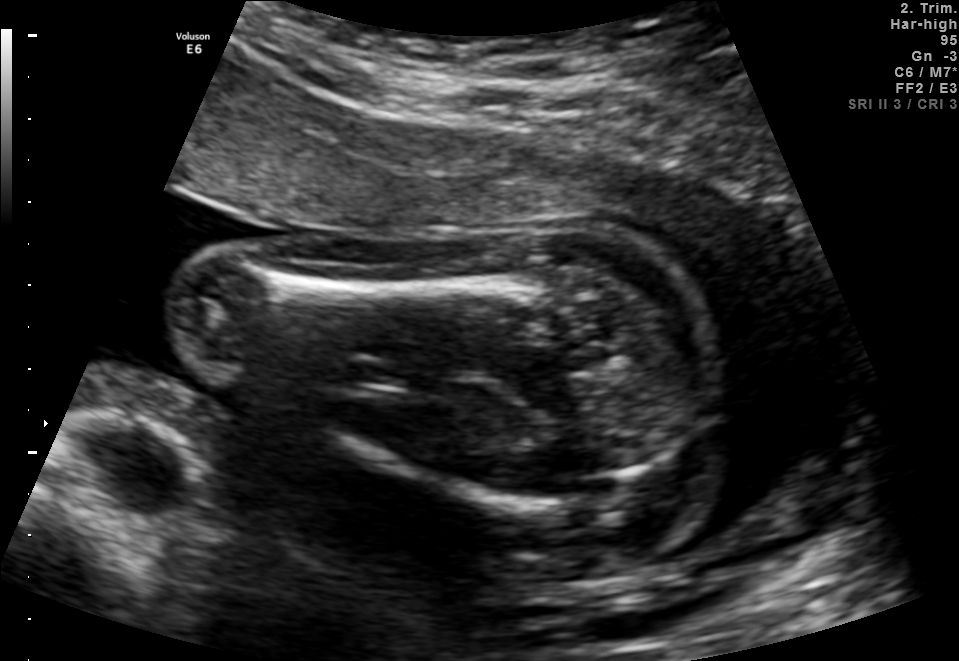
Classify this ultrasound image as one of these — fetal abdomen, fetal brain, fetal femur, fetal thorax, maternal cervix, or other. If it's fetal brain and one of the three standard brain planes (trans-thalamic, trans-cerebellum, trans-ventricular), name which.

Fetal femur